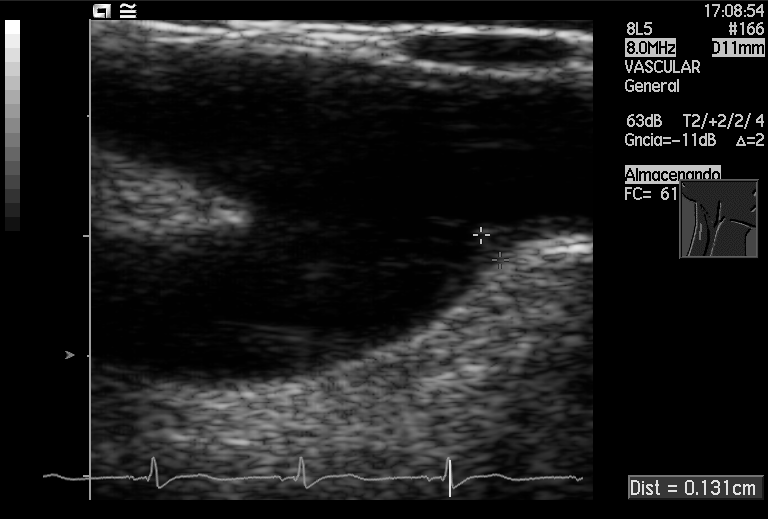
Classify this ultrasound image as one of these — fetal abdomen, fetal brain, fetal femur, fetal thorax, maternal cervix, or other. If it's fetal brain and one of the three standard brain planes (trans-thalamic, trans-cerebellum, trans-ventricular), name which.

Other